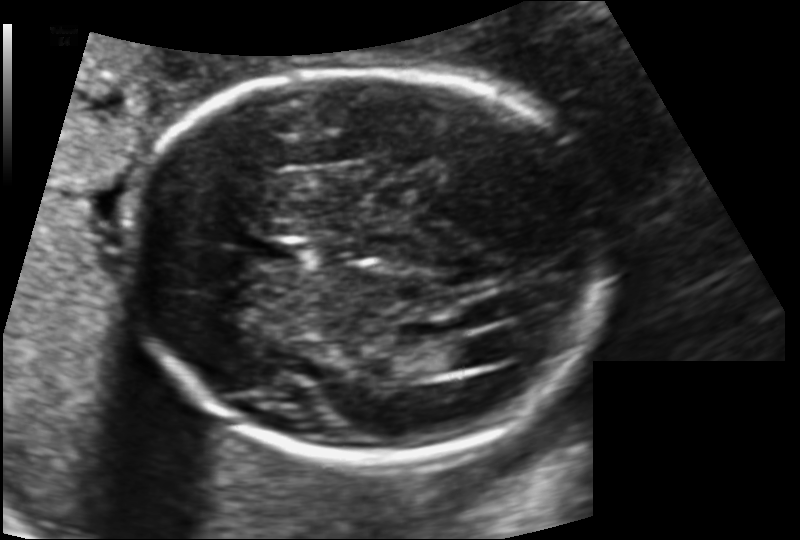
In this fetal head ultrasound, give the bounding box of the cavum septum pellucidum. Image width: 107.8 mm.

[254,237,312,266]